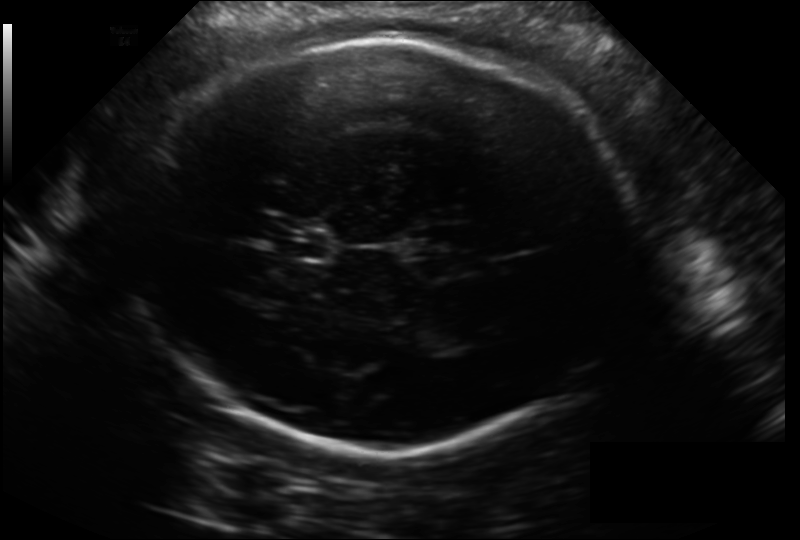
Estimate the fetal head circumference from this 2D ultrasound. Image width: 168.5 mm.

Head circumference: 311.4 mm.